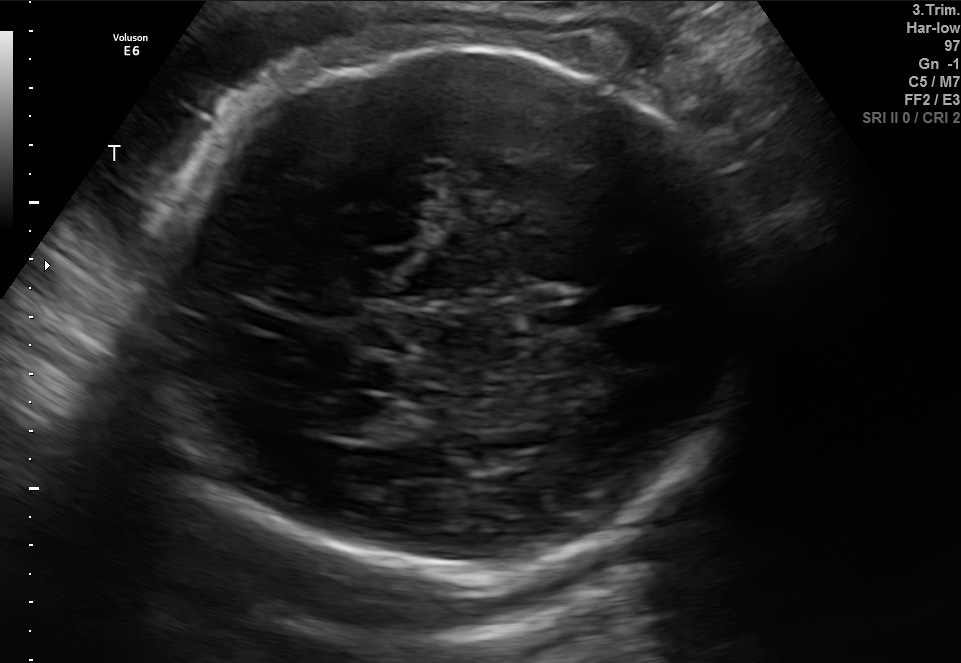
Identify the standard plane in this ultrasound image: fetal abdomen, fetal brain, fetal femur, fetal thorax, maternal cervix, or other. If it's fetal brain and one of the three standard brain planes (trans-thalamic, trans-cerebellum, trans-ventricular), name which.

Fetal brain (trans-thalamic plane)